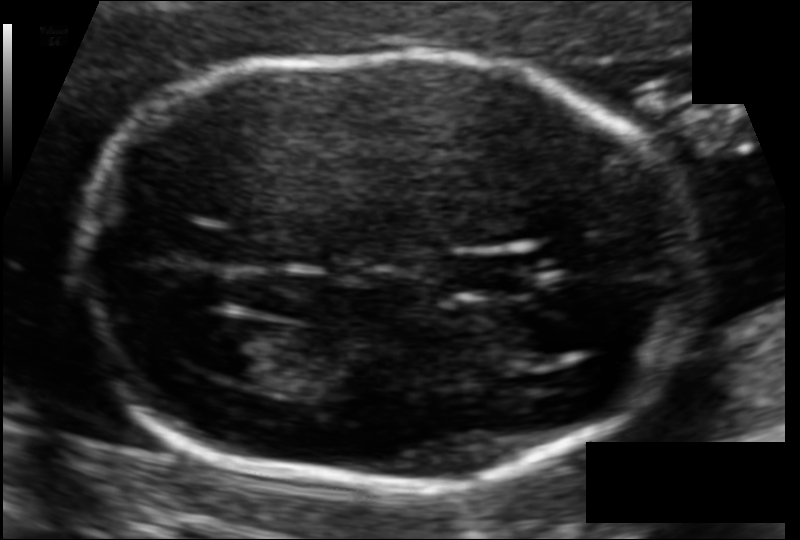
What is the fetal head circumference? Image width is 73.9 mm.

159.9 mm